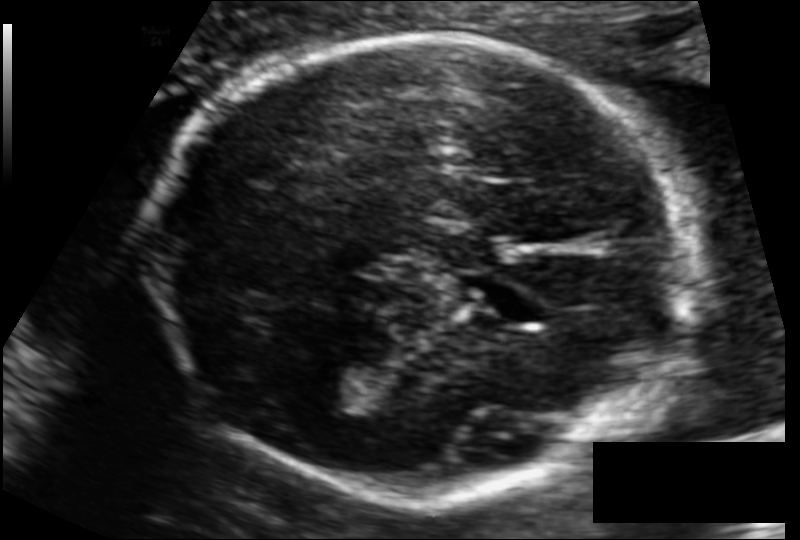
Fetal head ultrasound. Image width: 89.9 mm. Give [x1,y1,x2,y2] bounding boxes for each visible structure among: fetal head, CSP, LV.

Head: [152,33,690,495]